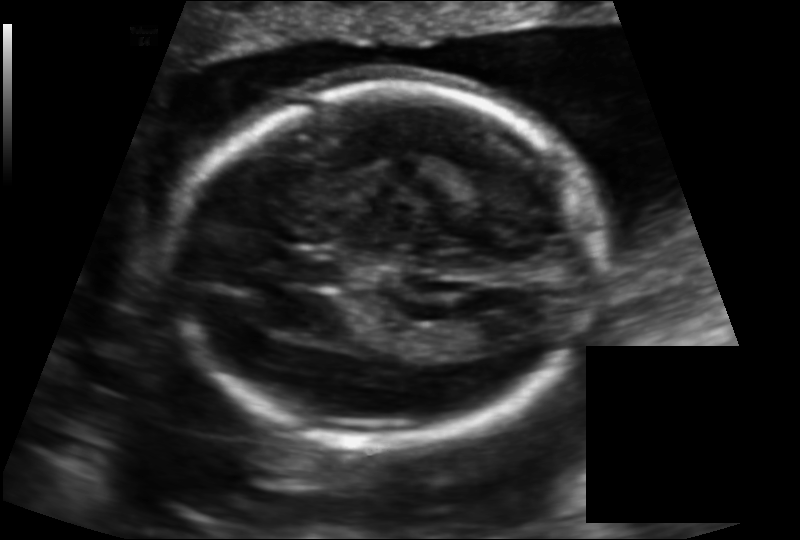
In this fetal head ultrasound, give the bounding box of the fetal head. Image width: 106.6 mm.

[173,86,596,440]